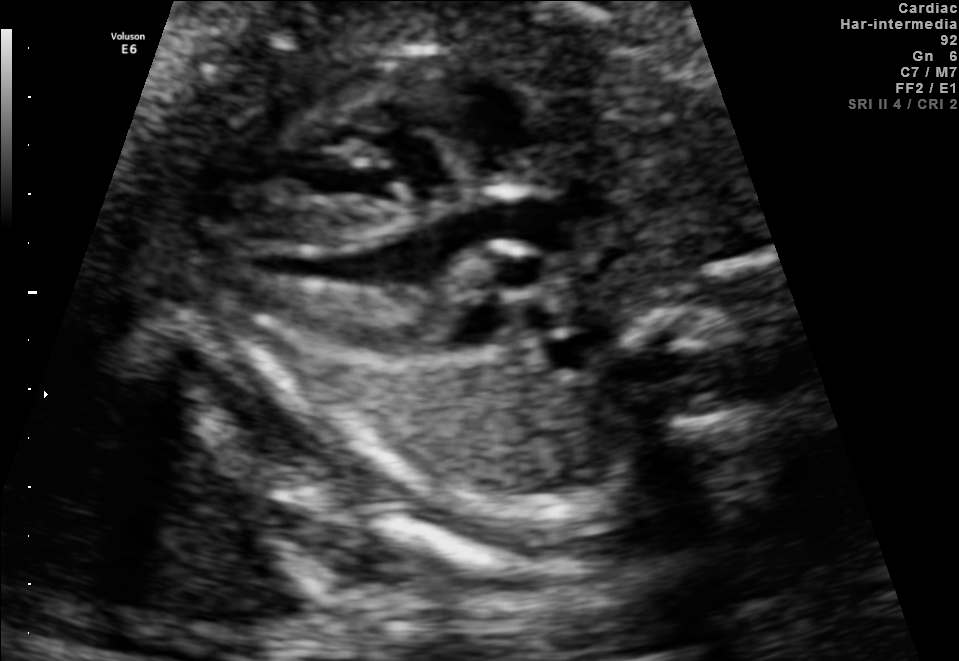
Which standard ultrasound plane is shown: fetal abdomen, fetal brain, fetal femur, fetal thorax, maternal cervix, or other? If it's fetal brain and one of the three standard brain planes (trans-thalamic, trans-cerebellum, trans-ventricular), name which.

Other